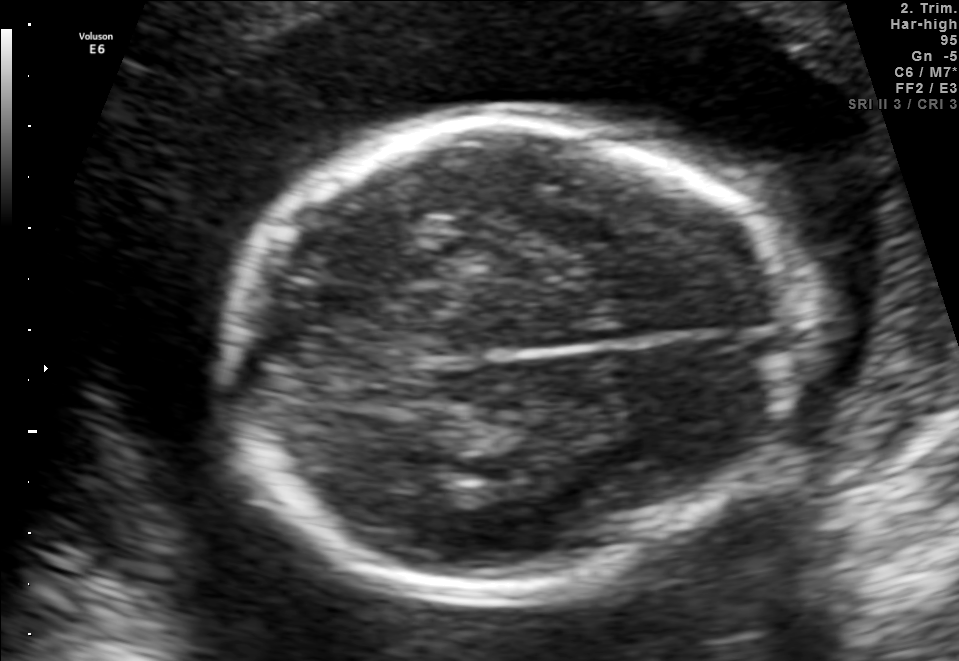
Fetal brain, trans-thalamic plane. Locate the fetal head.

Head: [218,118,803,595]